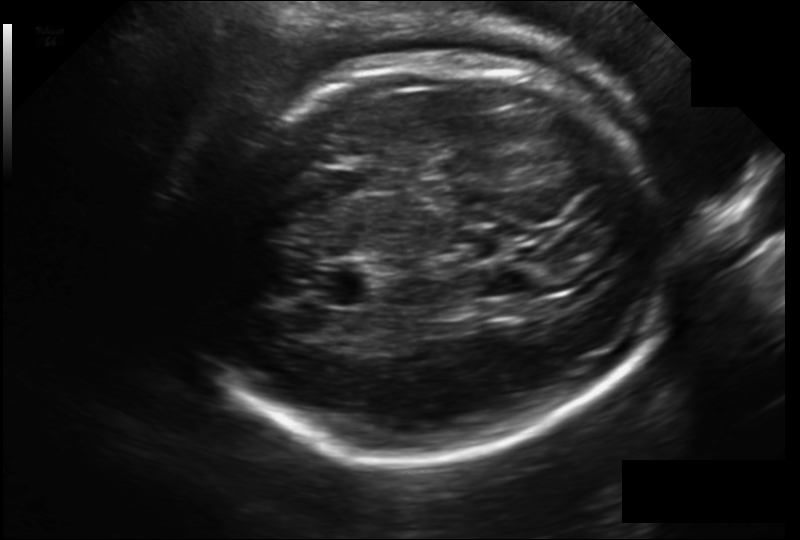
Fetal head ultrasound. Image width: 162.0 mm. Where is the fetal head?

Head bounding box: [183,54,664,462]